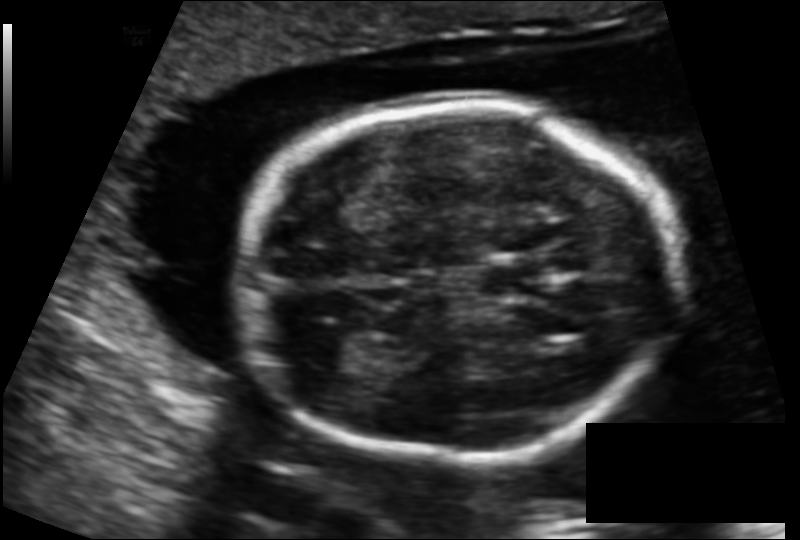
What is the fetal head circumference? Image width is 104.4 mm.

166.7 mm